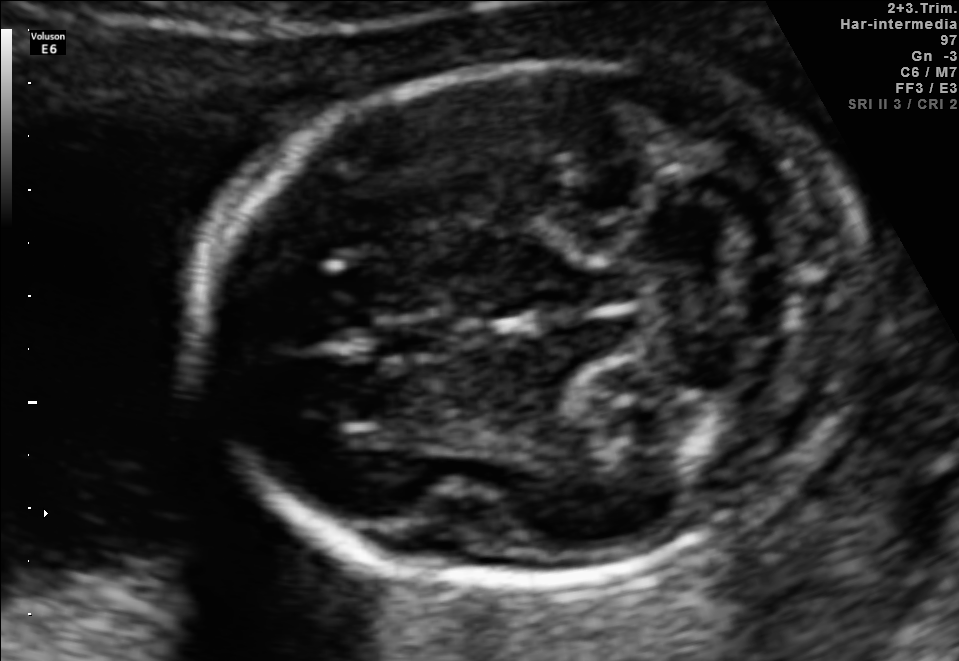
Classify this ultrasound image as one of these — fetal abdomen, fetal brain, fetal femur, fetal thorax, maternal cervix, or other. If it's fetal brain and one of the three standard brain planes (trans-thalamic, trans-cerebellum, trans-ventricular), name which.

Fetal brain (trans-cerebellum plane)